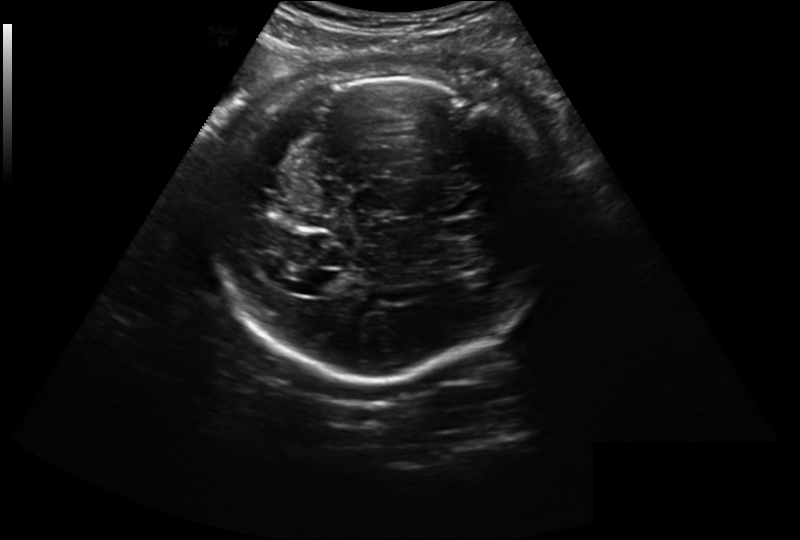
Measure the fetal head circumference shown in this ultrasound image. Image width: 208.4 mm.

Head circumference: 278.1 mm.